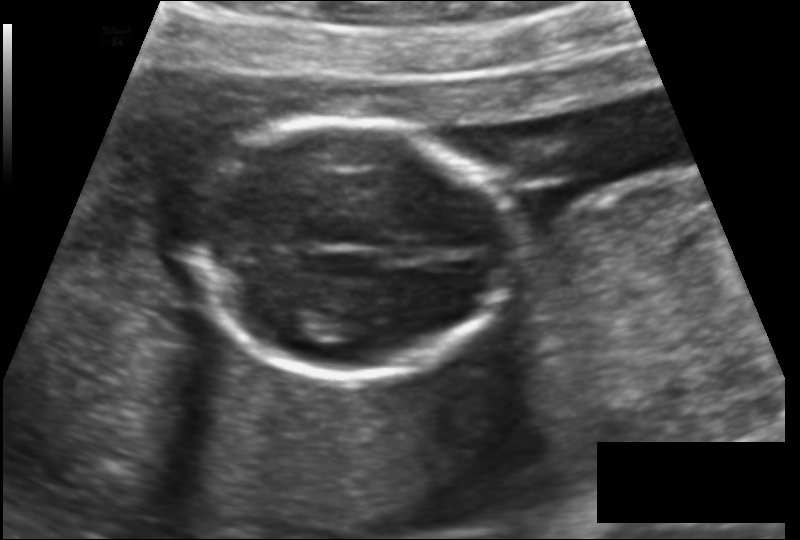
Fetal head ultrasound. Image width: 109.0 mm. Where is the fetal head?

Head bounding box: [189,122,515,377]